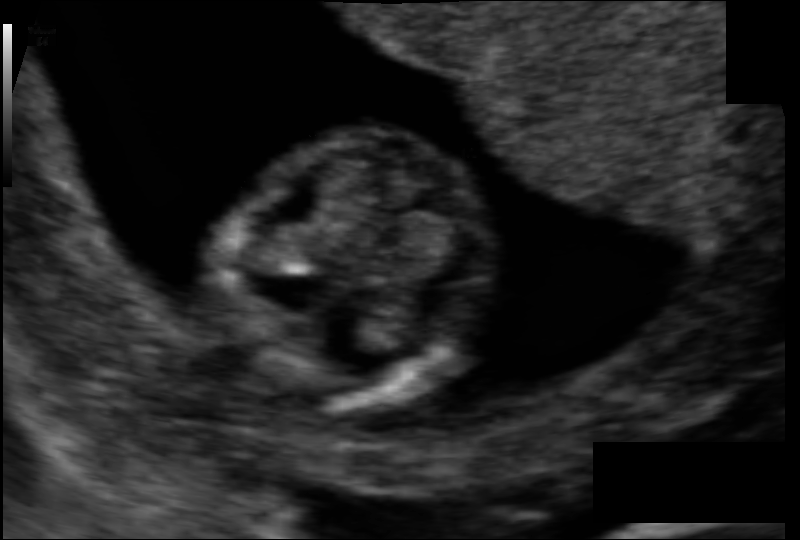
Measure the fetal head circumference shown in this ultrasound image. Image width: 61.7 mm.

Head circumference: 69.6 mm.